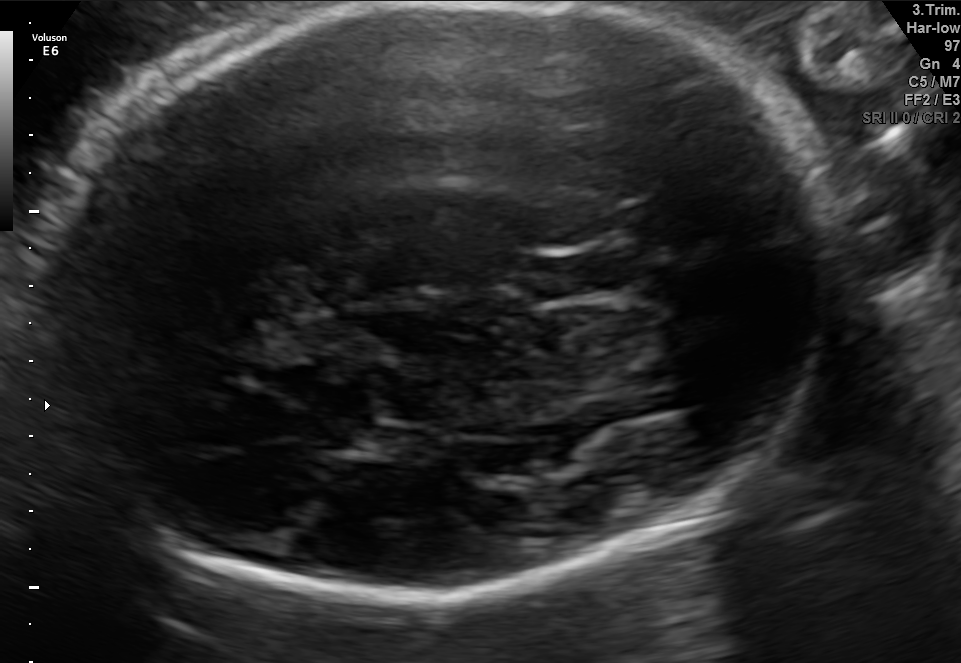
Fetal brain, trans-thalamic plane. Give [x1,y1,x2,y2] bounding boxes for each visible structure among: fetal head, CSP, LV.

Head: [37,3,840,596]
CSP: [527,249,619,304]
Lateral ventricle: [310,409,390,459]